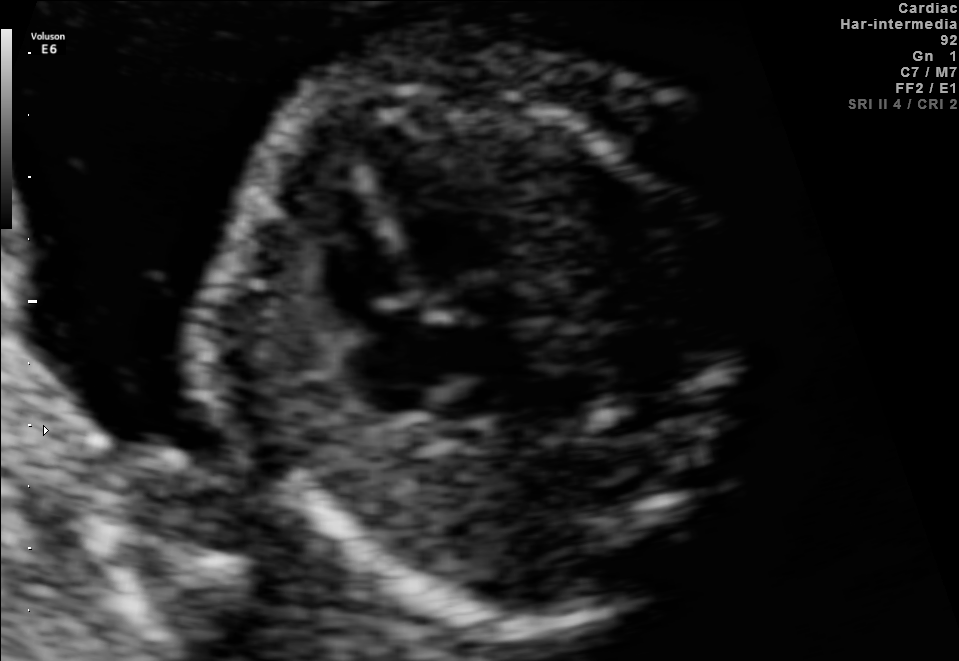
Classify this ultrasound image as one of these — fetal abdomen, fetal brain, fetal femur, fetal thorax, maternal cervix, or other. If it's fetal brain and one of the three standard brain planes (trans-thalamic, trans-cerebellum, trans-ventricular), name which.

Fetal thorax